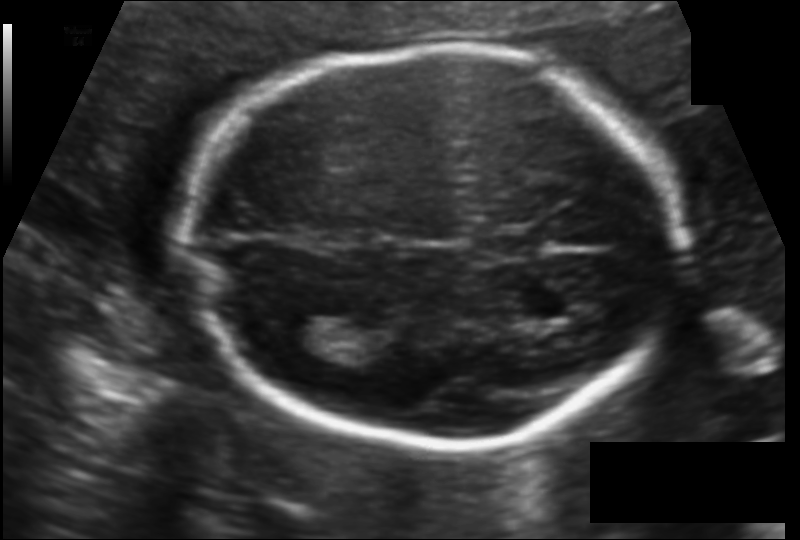
What is the fetal head circumference? Image width is 99.4 mm.

180.6 mm